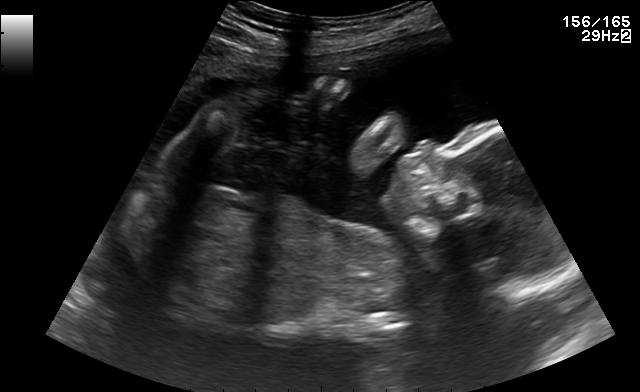
Identify the standard plane in this ultrasound image: fetal abdomen, fetal brain, fetal femur, fetal thorax, maternal cervix, or other. If it's fetal brain and one of the three standard brain planes (trans-thalamic, trans-cerebellum, trans-ventricular), name which.

Other